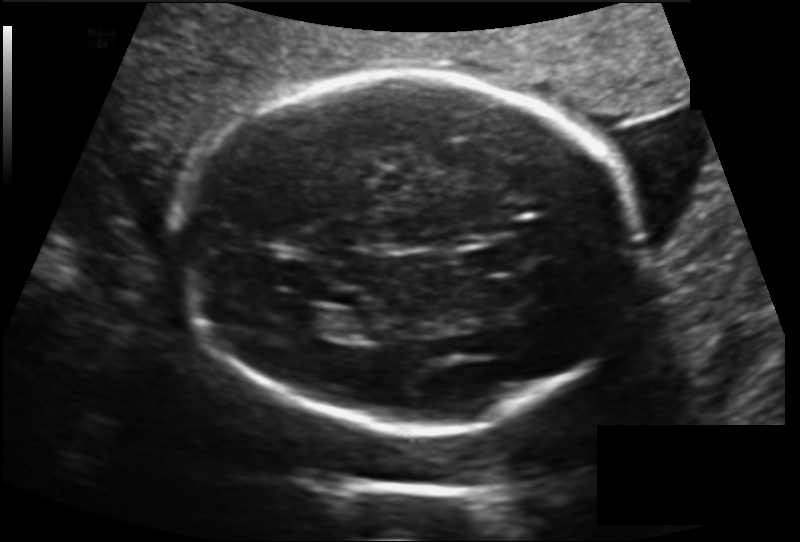
Fetal head ultrasound. Image width: 127.7 mm. Where is the cavum septum pellucidum?

CSP bounding box: [458,238,521,282]